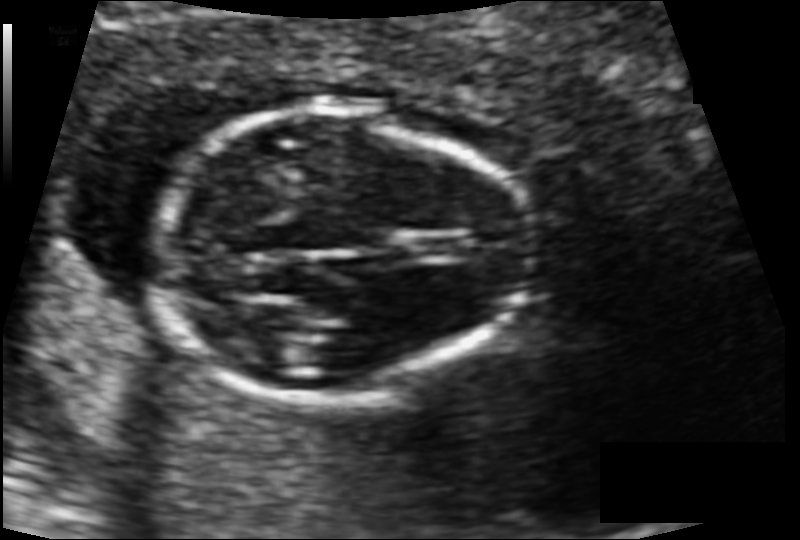
Fetal head ultrasound. Image width: 71.4 mm. Locate the fetal head and, if visible, the cavum septum pellucidum (CSP) and lateral ventricle (LV). Give bounding boxes as [x1,y1,x2,y2].

Head: [152,101,536,399]